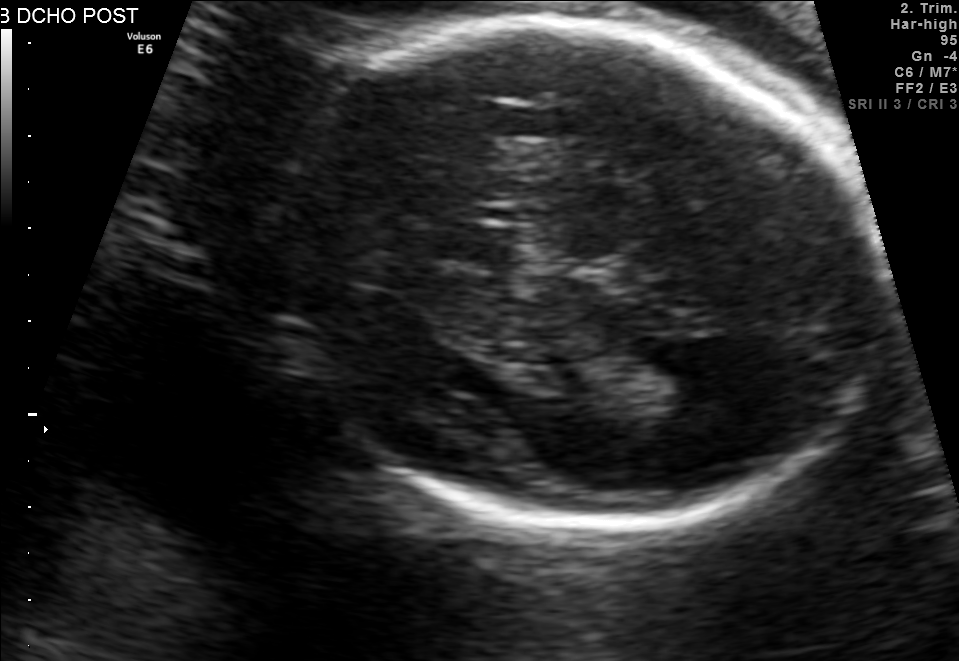
Fetal brain, trans-thalamic plane. Locate the cavum septum pellucidum.

CSP: [443,221,516,265]